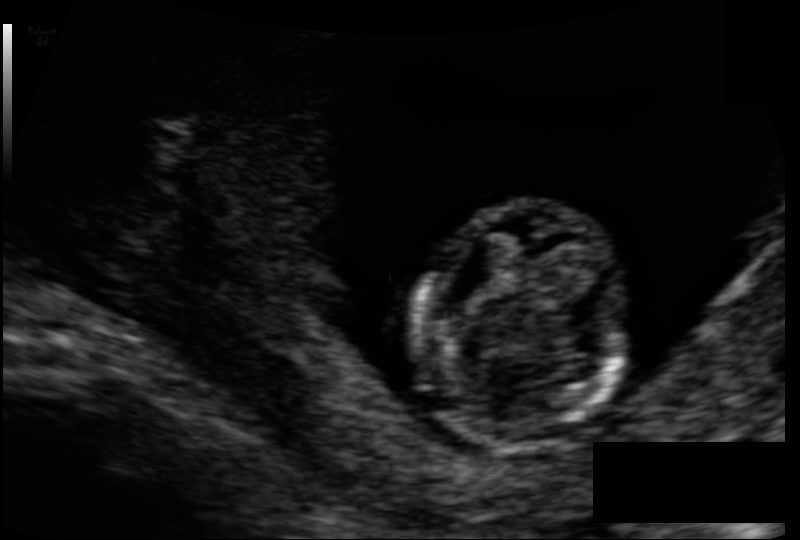
In this fetal head ultrasound, give bounding boxes for the head outline, cavum septum pellucidum (CSP), and lateral ventricle (LV), where visible. Image width: 76.4 mm.

Head: [416,204,626,444]